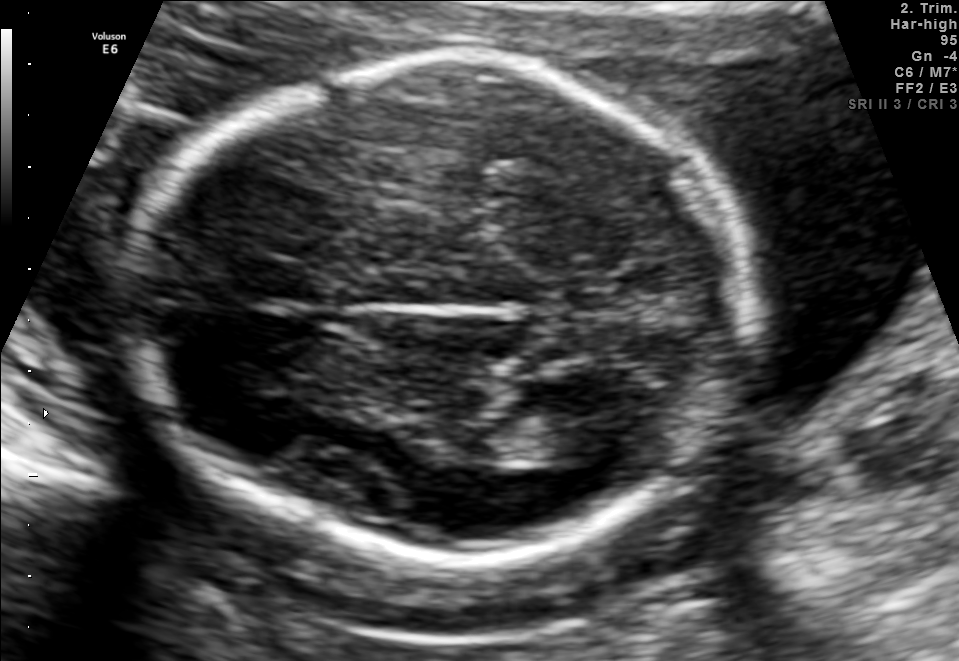
Fetal brain, trans-thalamic plane. Where is the fetal head?

Head bounding box: [126,64,757,561]